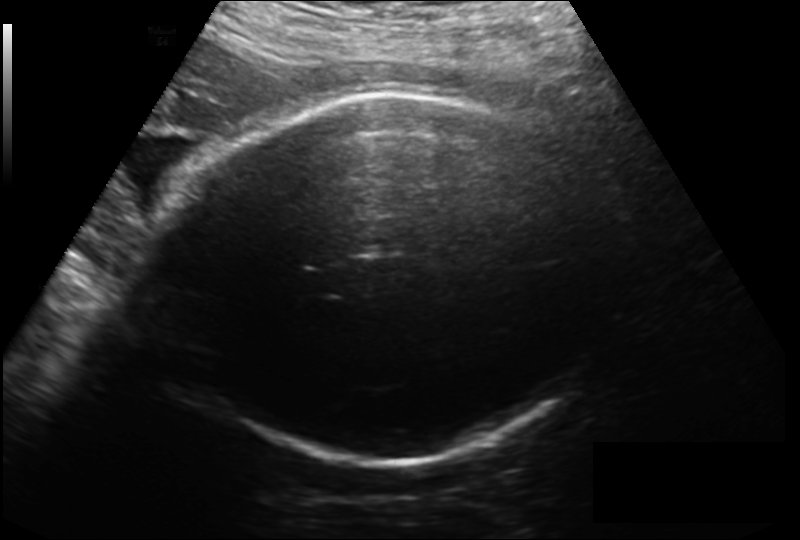
In this fetal head ultrasound, give the bounding box of the fetal head. Image width: 171.5 mm.

[159,94,609,462]